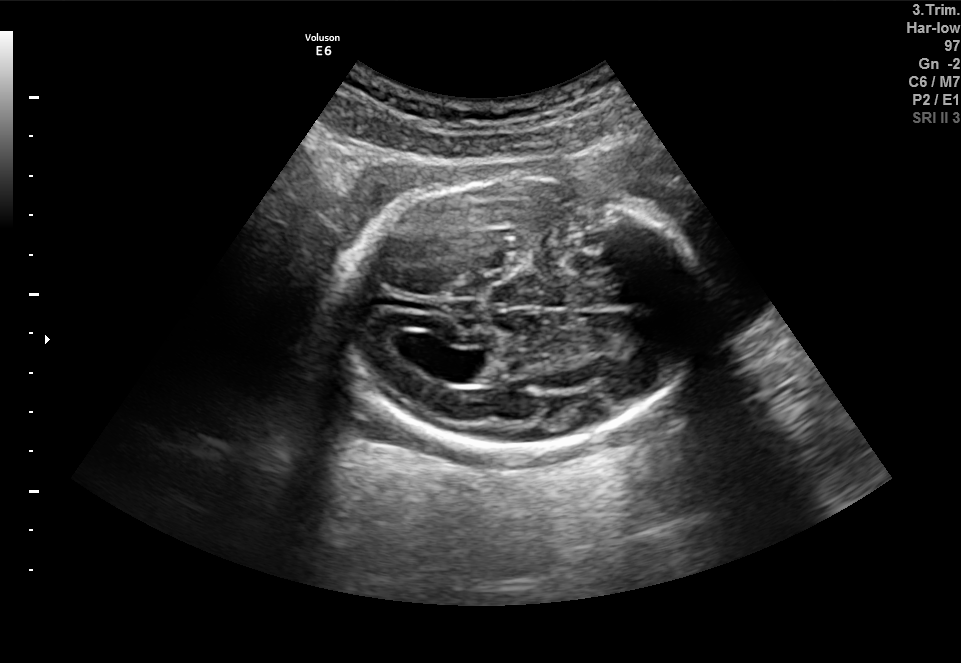
In this fetal brain, trans-ventricular plane, give bounding boxes for the head outline, cavum septum pellucidum (CSP), and lateral ventricle (LV), where visible.

Head: [332,174,709,455]